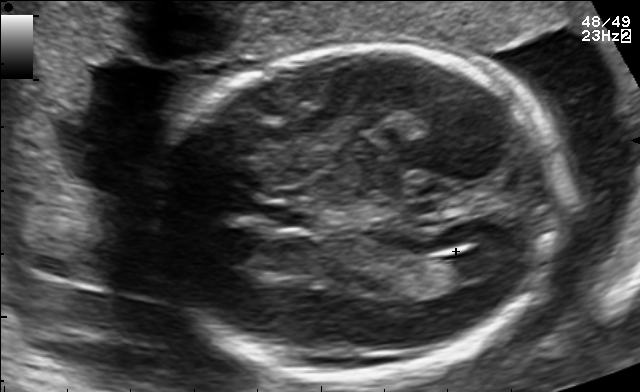
Fetal brain, trans-ventricular plane. Where is the fetal head?

Head bounding box: [158,43,573,384]